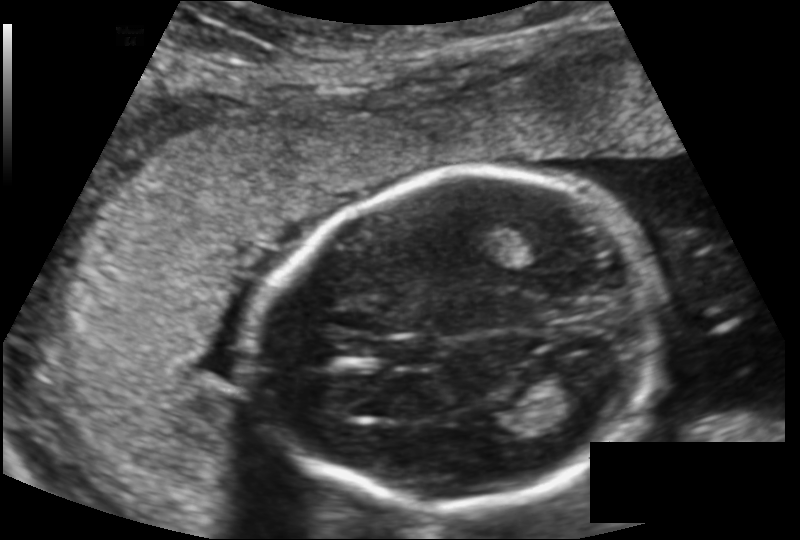
Estimate the fetal head circumference from this 2D ultrasound.

Head circumference: 182.4 mm (image width 119.2 mm).